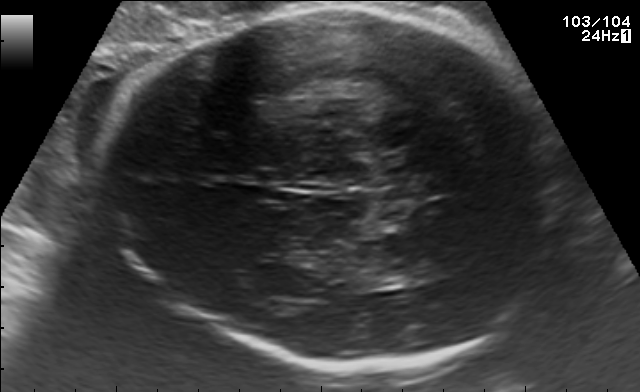
In this fetal brain, trans-thalamic plane, give the bounding box of the fetal head.

[98,6,558,367]